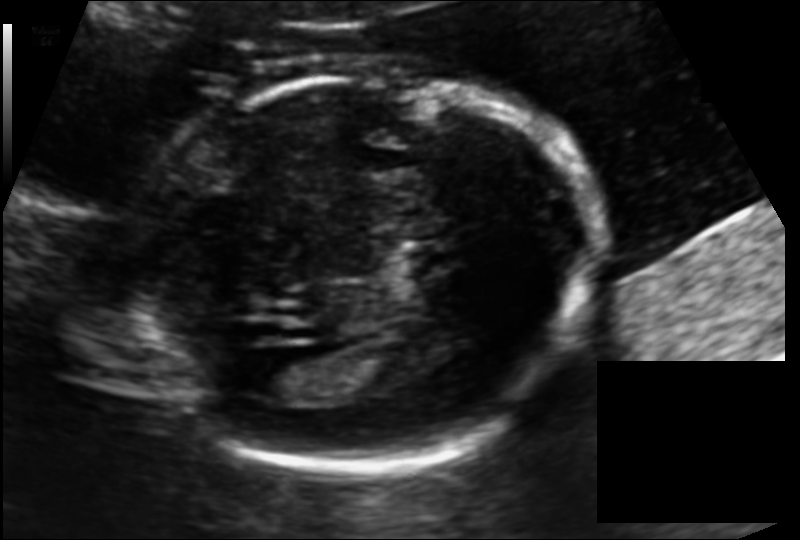
Fetal head ultrasound. Image width: 99.9 mm. Locate the lateral ventricle.

Lateral ventricle: [258,358,323,397]